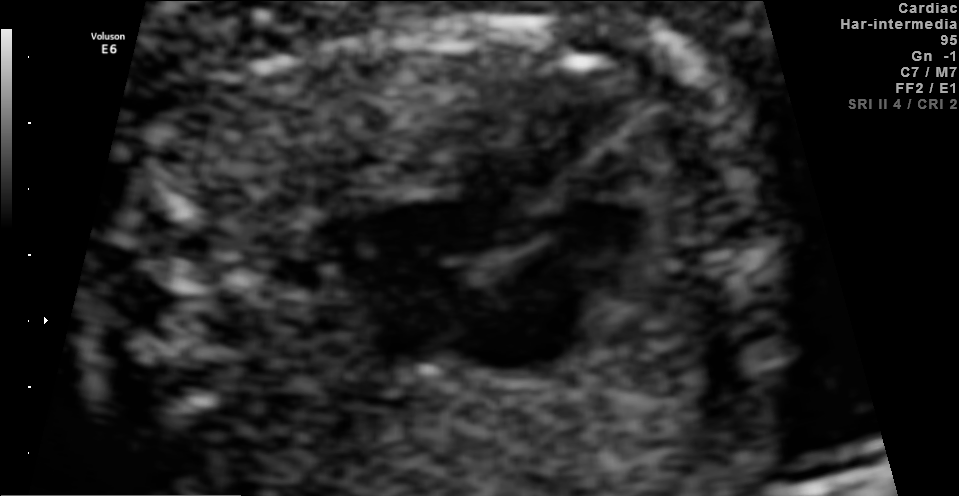
Which standard ultrasound plane is shown: fetal abdomen, fetal brain, fetal femur, fetal thorax, maternal cervix, or other? If it's fetal brain and one of the three standard brain planes (trans-thalamic, trans-cerebellum, trans-ventricular), name which.

Fetal thorax